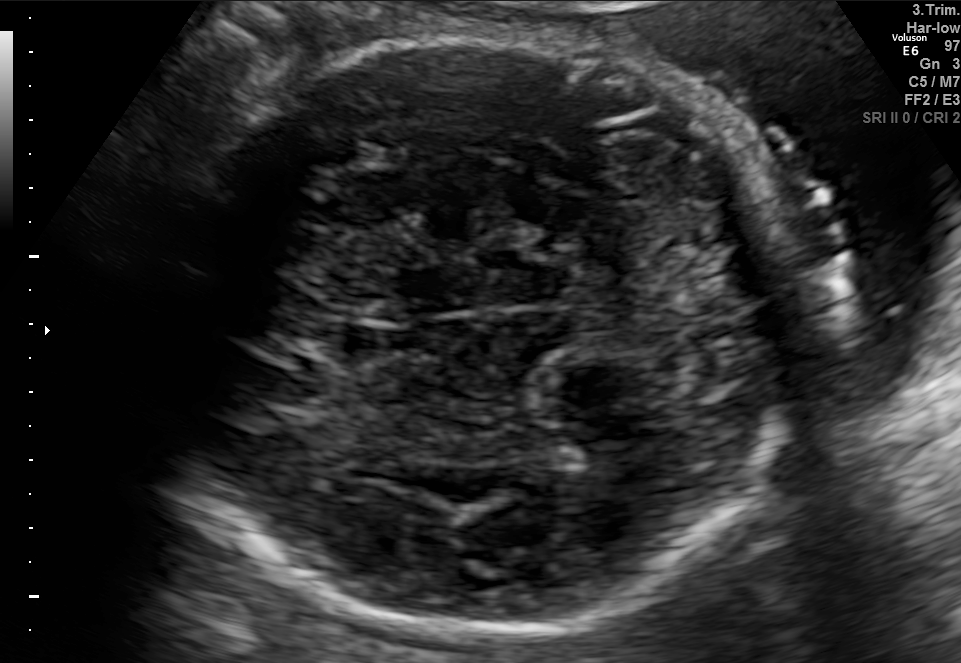
Fetal brain, trans-thalamic plane. Locate the fetal head and, if visible, the cavum septum pellucidum (CSP) and lateral ventricle (LV). Give bounding boxes as [x1,y1,x2,y2].

Head: [164,29,795,626]